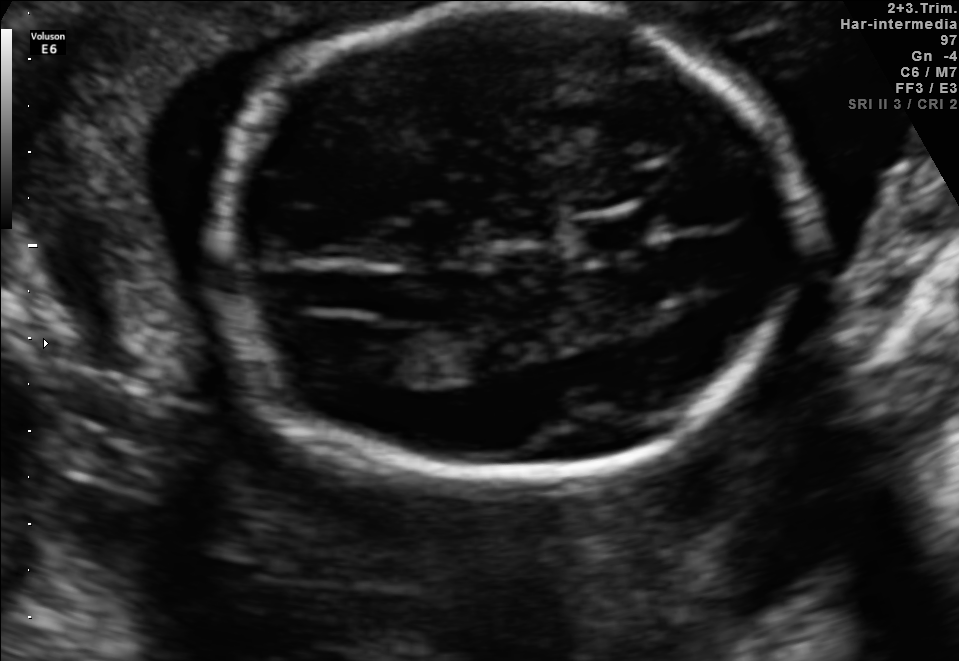
Fetal brain, trans-ventricular plane. Locate the fetal head and, if visible, the cavum septum pellucidum (CSP) and lateral ventricle (LV). Give bounding boxes as [x1,y1,x2,y2].

Head: [196,2,831,497]
CSP: [557,196,674,270]
Lateral ventricle: [334,328,420,379]